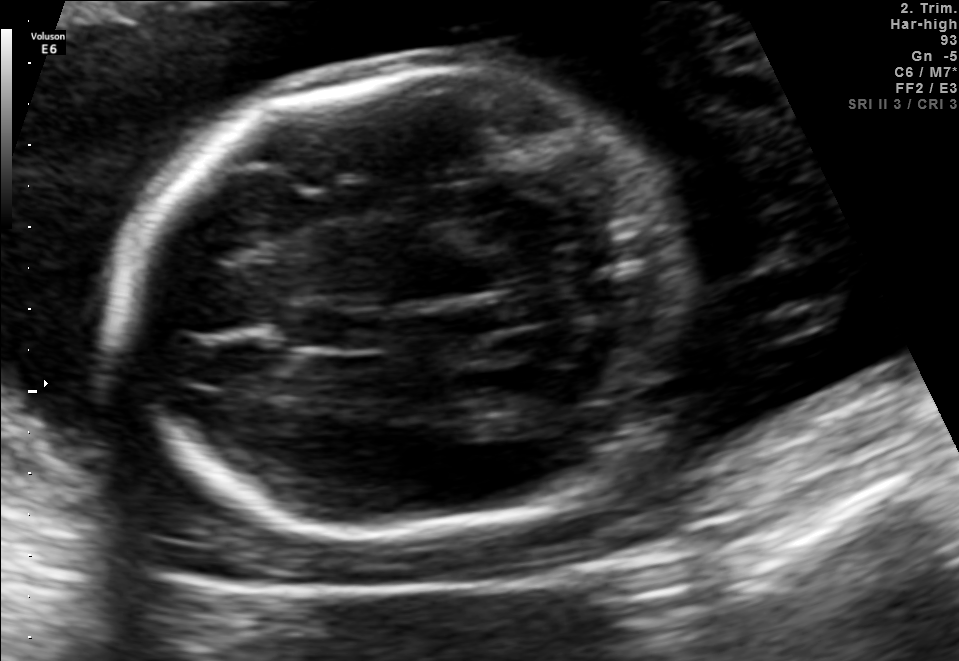
Fetal brain, trans-cerebellum plane. Locate the fetal head.

Head: [122,66,673,545]